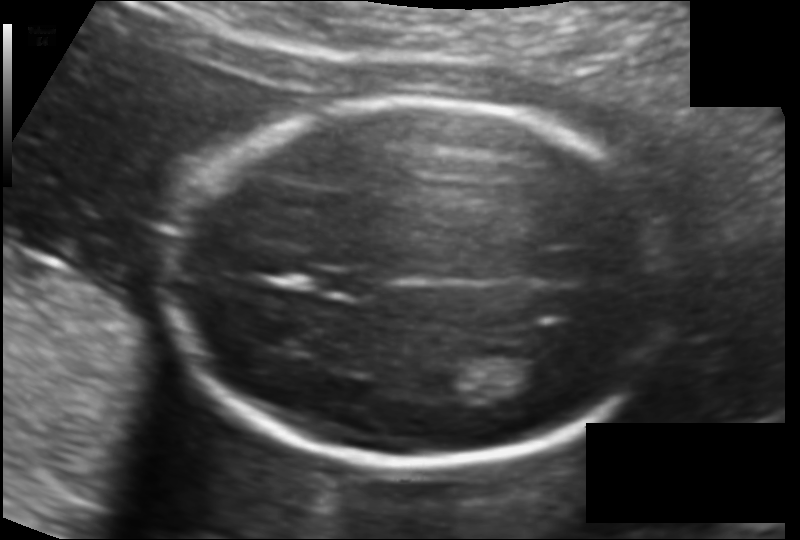
Measure the fetal head circumference shown in this ultrasound image. Image width: 97.1 mm.

Head circumference: 169.7 mm.